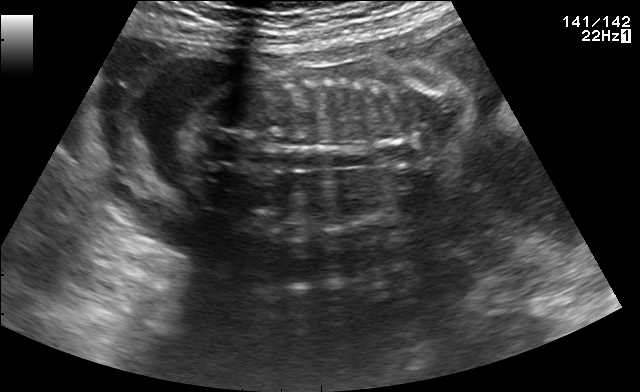
Identify the standard plane in this ultrasound image: fetal abdomen, fetal brain, fetal femur, fetal thorax, maternal cervix, or other. If it's fetal brain and one of the three standard brain planes (trans-thalamic, trans-cerebellum, trans-ventricular), name which.

Other